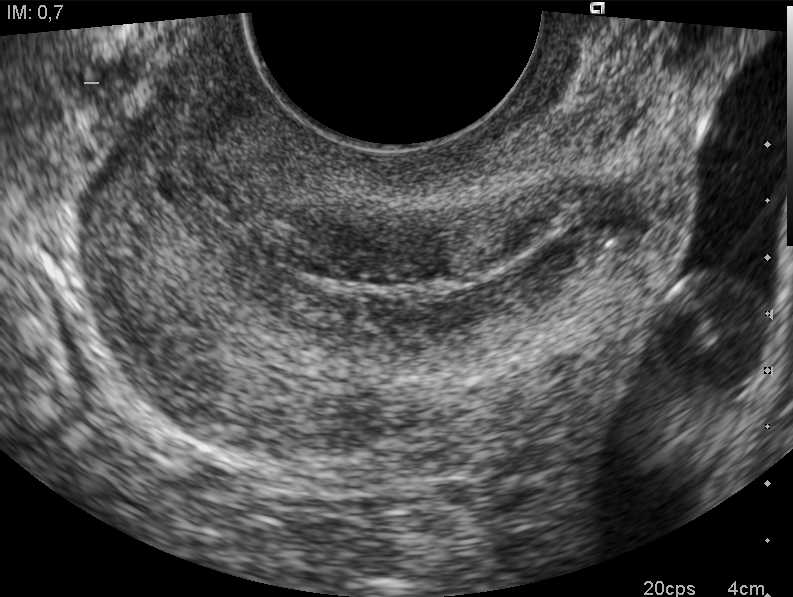
Identify the standard plane in this ultrasound image: fetal abdomen, fetal brain, fetal femur, fetal thorax, maternal cervix, or other. If it's fetal brain and one of the three standard brain planes (trans-thalamic, trans-cerebellum, trans-ventricular), name which.

Maternal cervix